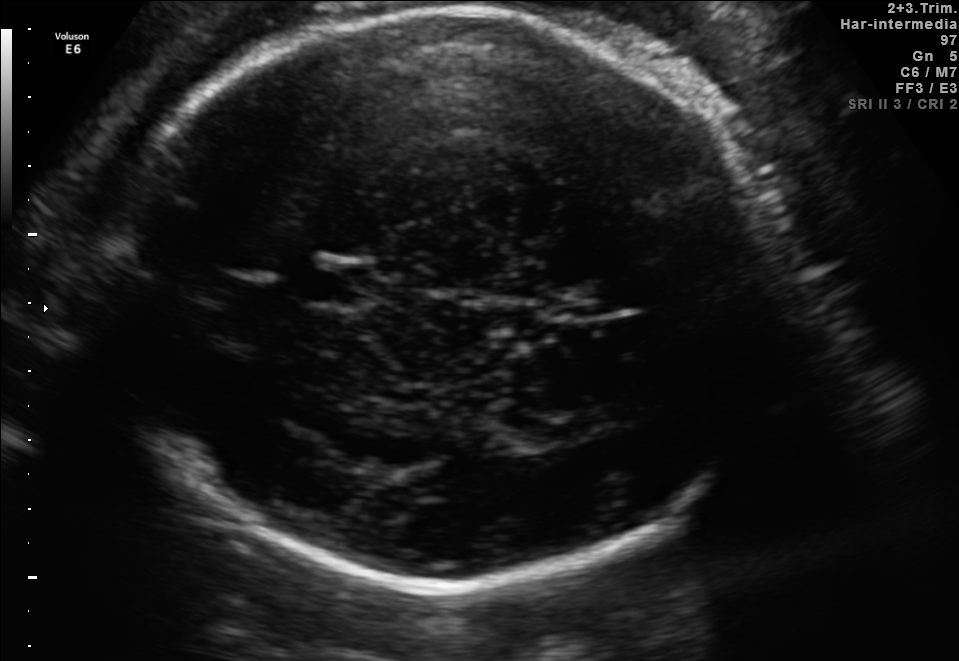
Classify this ultrasound image as one of these — fetal abdomen, fetal brain, fetal femur, fetal thorax, maternal cervix, or other. If it's fetal brain and one of the three standard brain planes (trans-thalamic, trans-cerebellum, trans-ventricular), name which.

Fetal brain (trans-thalamic plane)